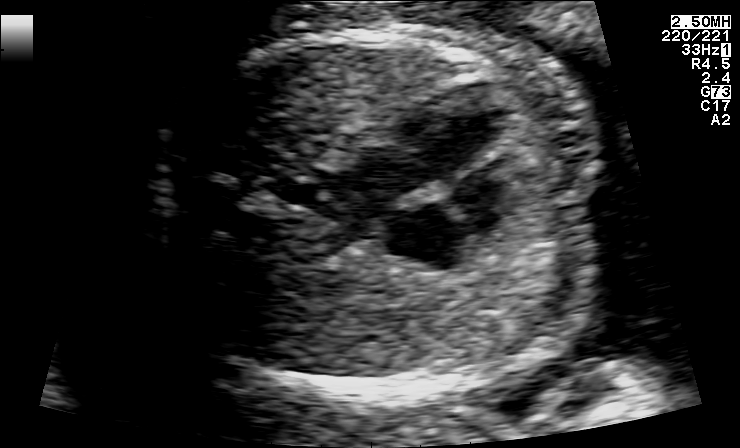
Which standard ultrasound plane is shown: fetal abdomen, fetal brain, fetal femur, fetal thorax, maternal cervix, or other? If it's fetal brain and one of the three standard brain planes (trans-thalamic, trans-cerebellum, trans-ventricular), name which.

Fetal thorax